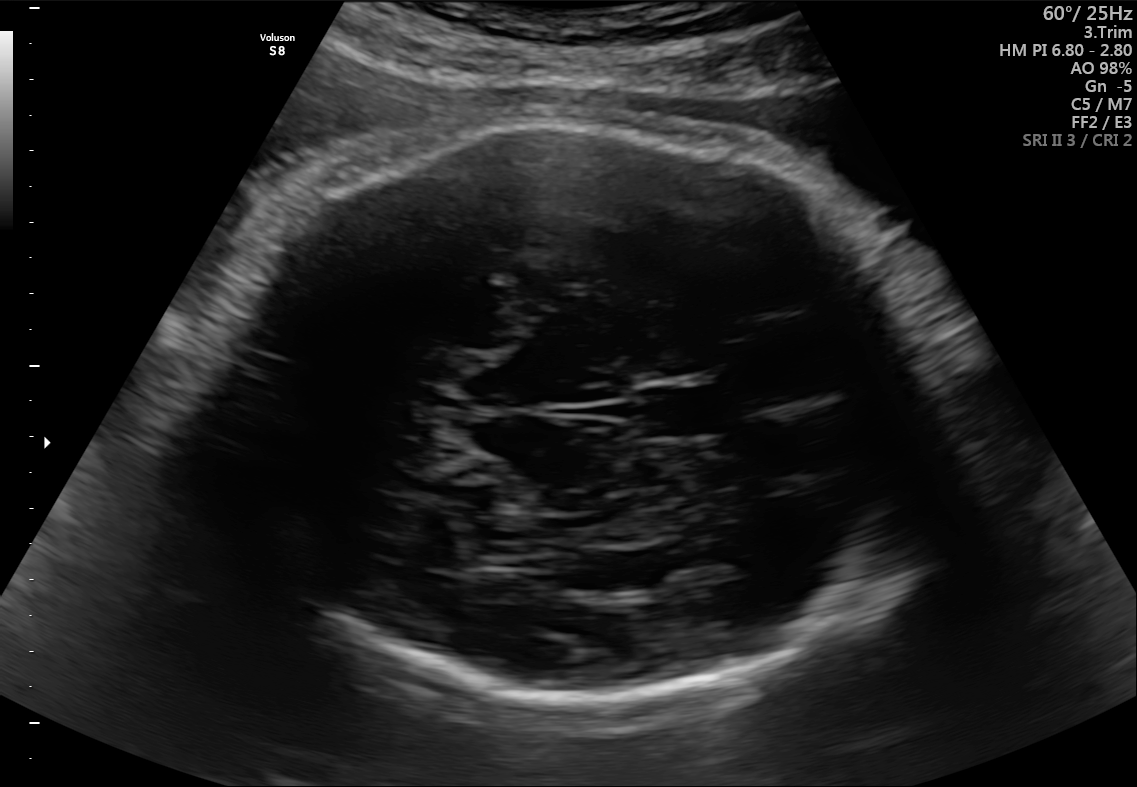
In this fetal brain, trans-thalamic plane, give the bounding box of the cavum septum pellucidum.

[640,383,731,437]